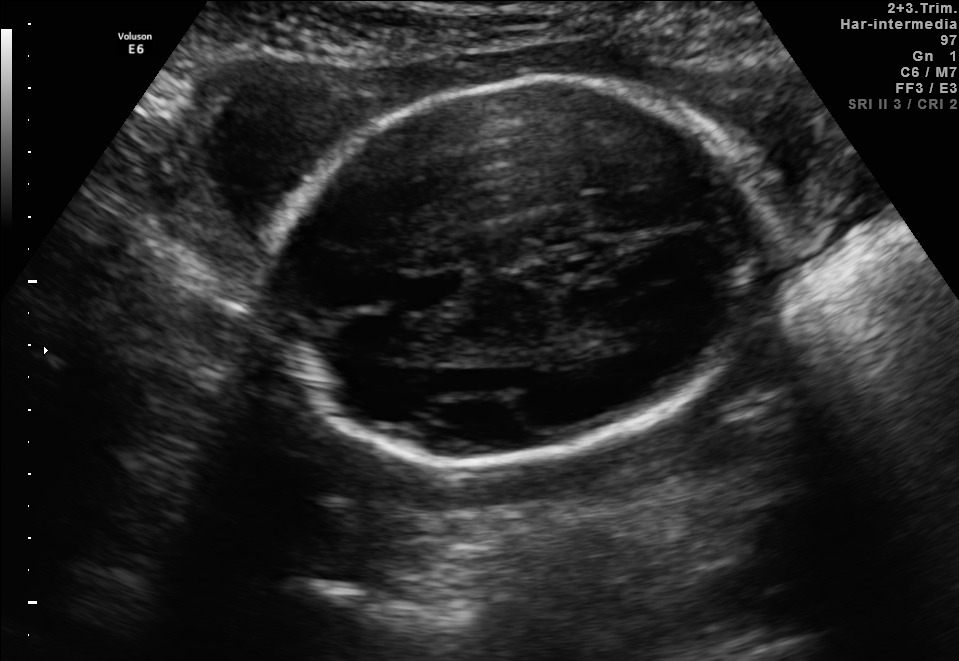
In this fetal brain, trans-thalamic plane, give the bounding box of the cavum septum pellucidum.

[396,271,459,305]